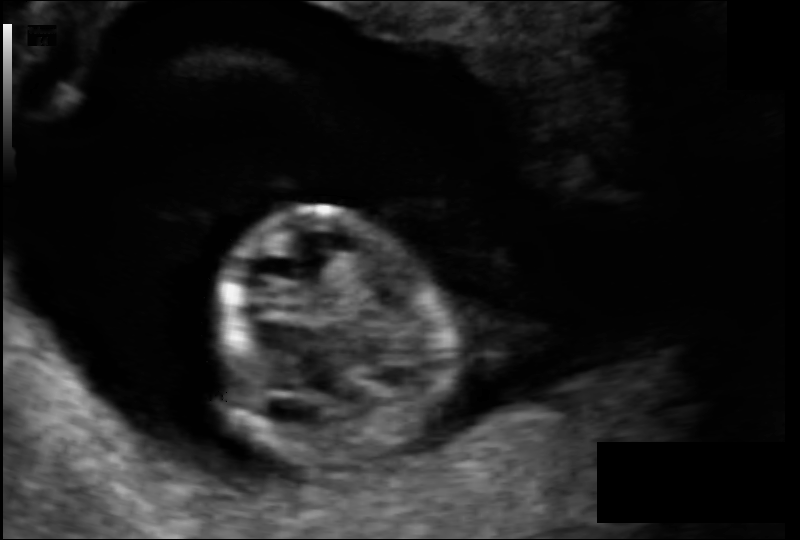
Fetal head ultrasound. Image width: 78.9 mm. Where is the fetal head?

Head bounding box: [213,208,450,465]